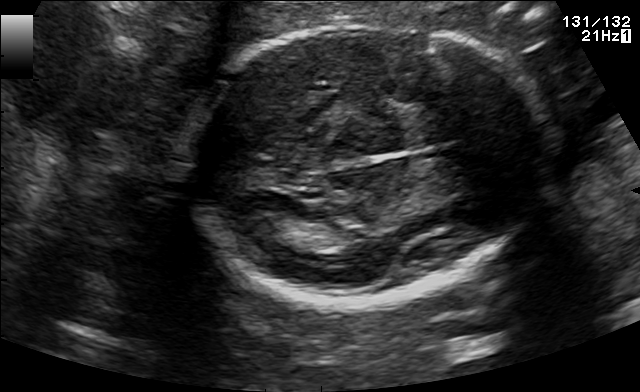
This is a 2D ultrasound frame. Does it show fetal abdomen, fetal brain, fetal femur, fetal thorax, maternal cervix, or other? If it's fetal brain and one of the three standard brain planes (trans-thalamic, trans-cerebellum, trans-ventricular), name which.

Fetal brain (trans-thalamic plane)